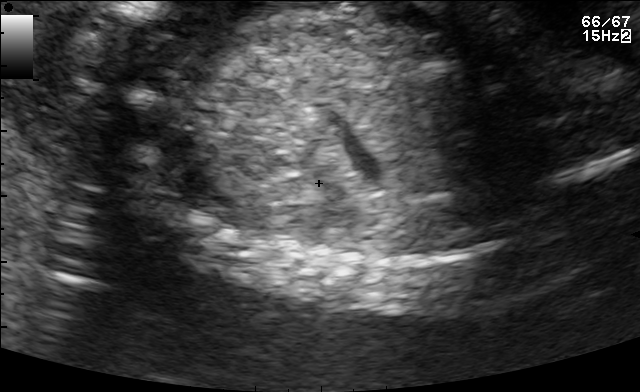
Classify this ultrasound image as one of these — fetal abdomen, fetal brain, fetal femur, fetal thorax, maternal cervix, or other. If it's fetal brain and one of the three standard brain planes (trans-thalamic, trans-cerebellum, trans-ventricular), name which.

Other